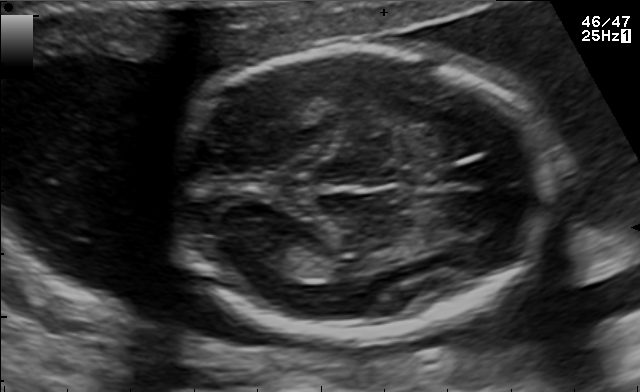
Fetal brain, trans-thalamic plane. Where is the fetal head?

Head bounding box: [172,48,546,338]